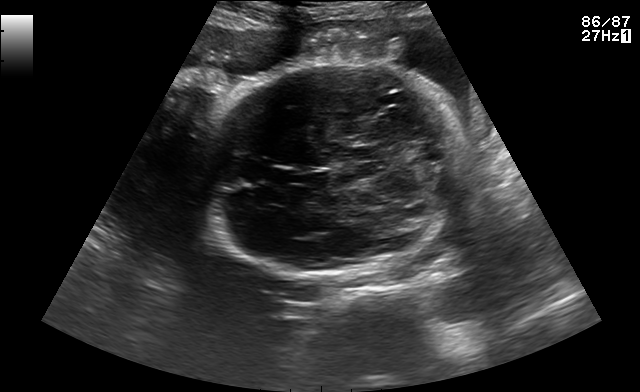
Fetal brain, trans-thalamic plane. Locate the fetal head and, if visible, the cavum septum pellucidum (CSP) and lateral ventricle (LV). Give bounding boxes as [x1,y1,x2,y2].

Head: [198,65,470,278]